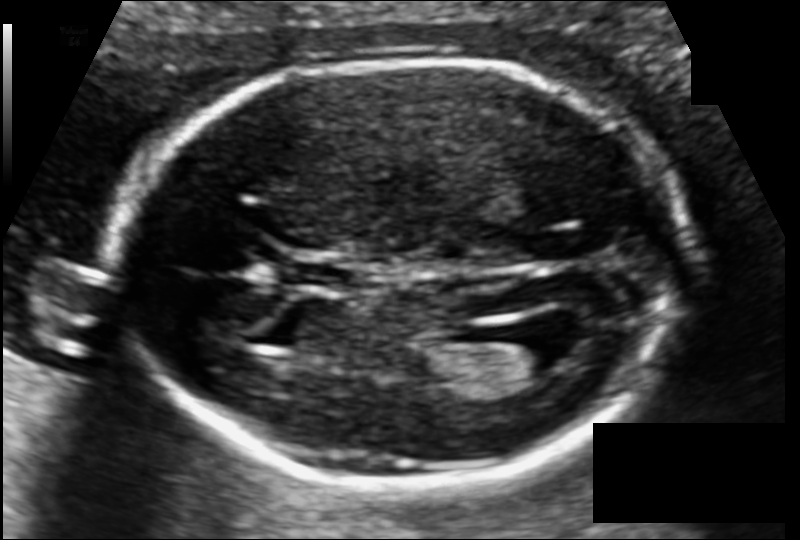
Measure the fetal head circumference shown in this ultrasound image. Image width: 82.9 mm.

Head circumference: 165.9 mm.